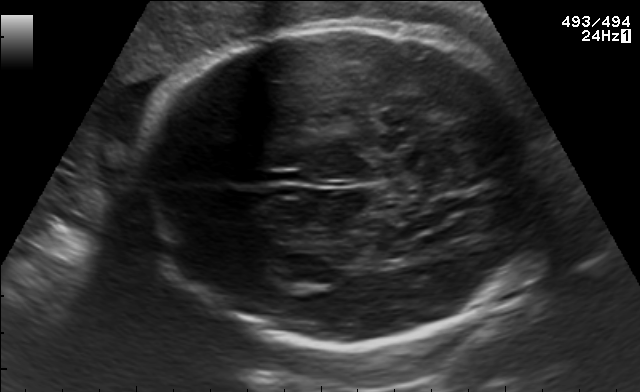
Fetal brain, trans-thalamic plane. Locate the fetal head.

Head: [133,22,548,348]